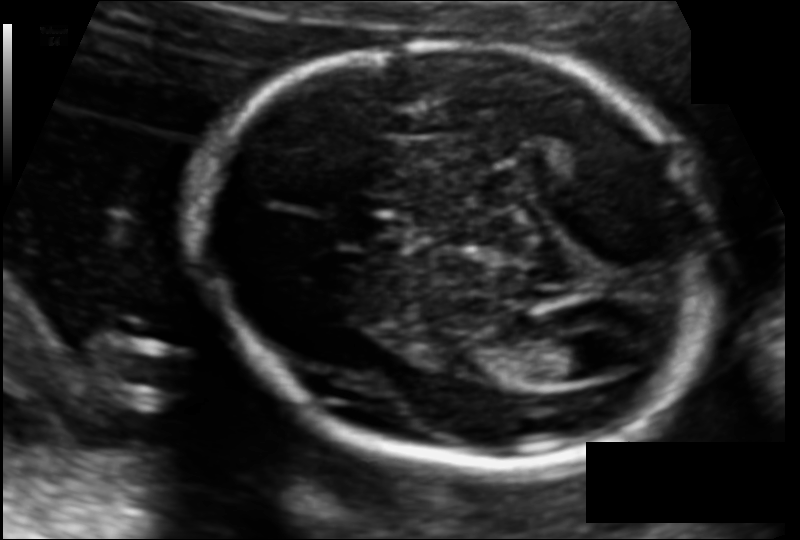
Fetal head ultrasound. Image width: 87.7 mm. Locate the fetal head and, if visible, the cavum septum pellucidum (CSP) and lateral ventricle (LV). Give bounding boxes as [x1,y1,x2,y2].

Head: [194,42,717,458]
CSP: [331,211,403,249]
Lateral ventricle: [525,328,614,386]